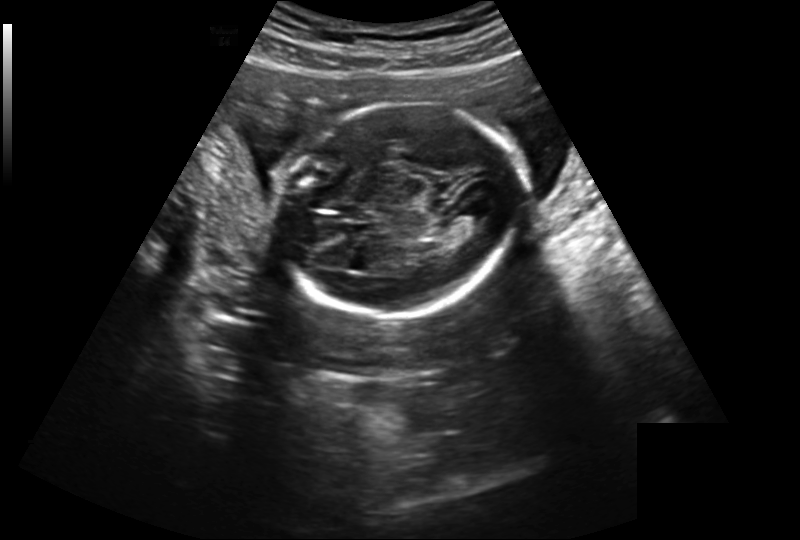
Estimate the fetal head circumference from this 2D ultrasound. Image width: 191.4 mm.

Head circumference: 179.5 mm.